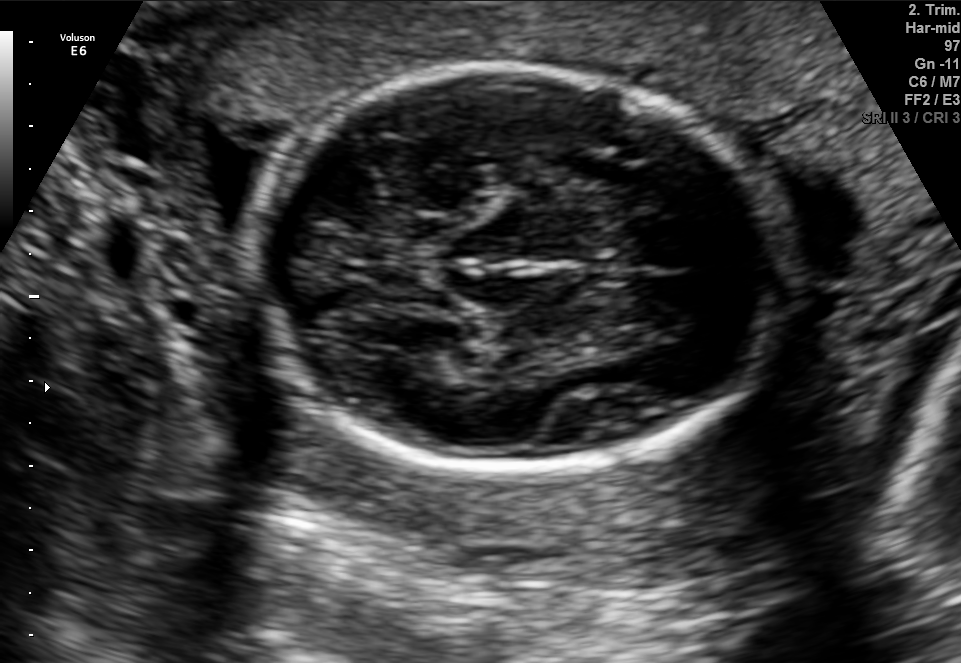
Fetal brain, trans-thalamic plane. Locate the fetal head.

Head: [259,69,791,469]